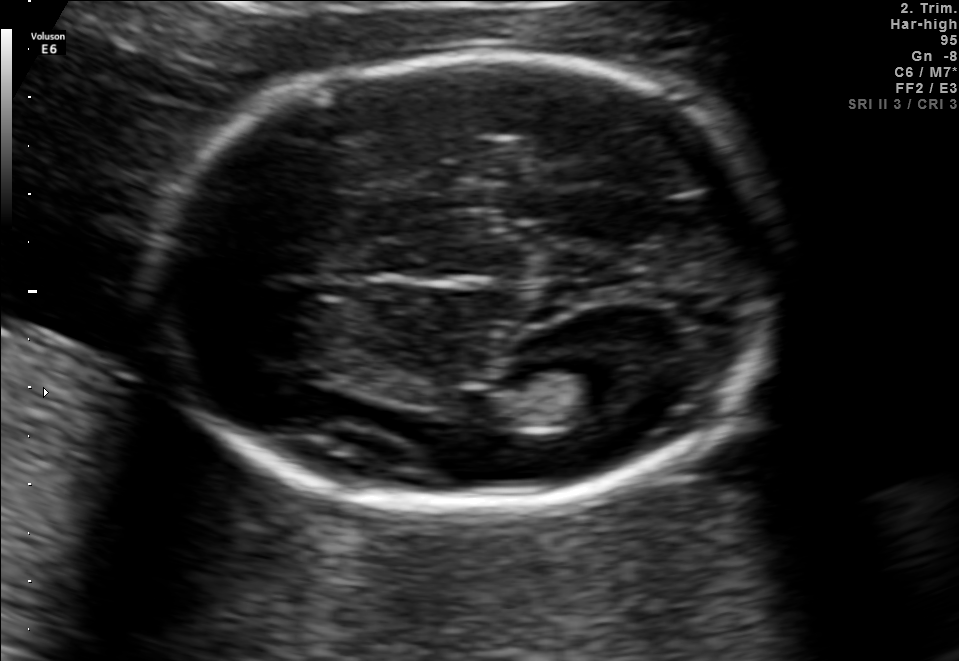
Fetal brain, trans-thalamic plane. Locate the lateral ventricle.

Lateral ventricle: [526,341,659,431]